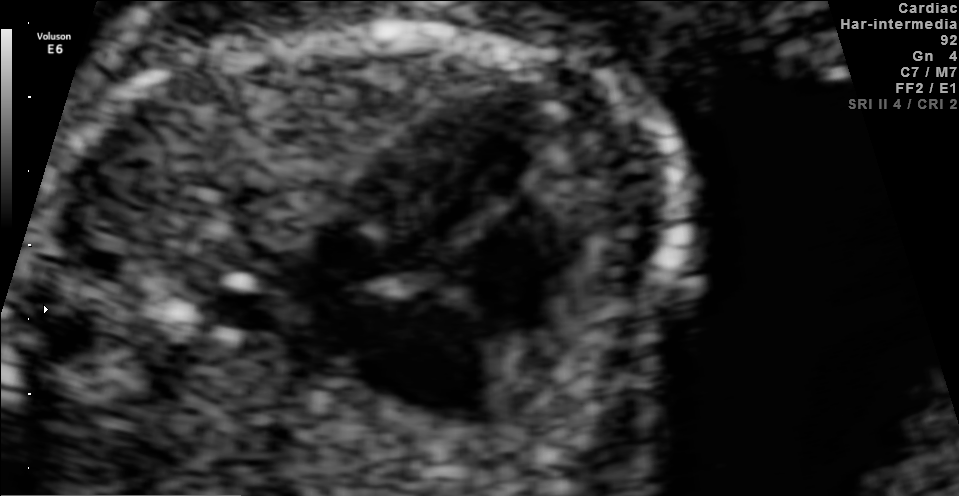
This is a 2D ultrasound frame. Does it show fetal abdomen, fetal brain, fetal femur, fetal thorax, maternal cervix, or other? If it's fetal brain and one of the three standard brain planes (trans-thalamic, trans-cerebellum, trans-ventricular), name which.

Fetal thorax